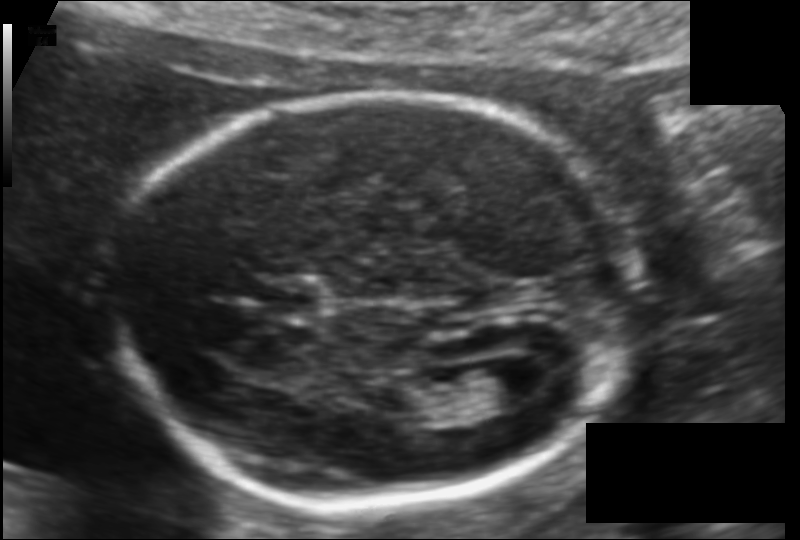
Estimate the fetal head circumference from this 2D ultrasound.

Head circumference: 173.2 mm (image width 92.0 mm).